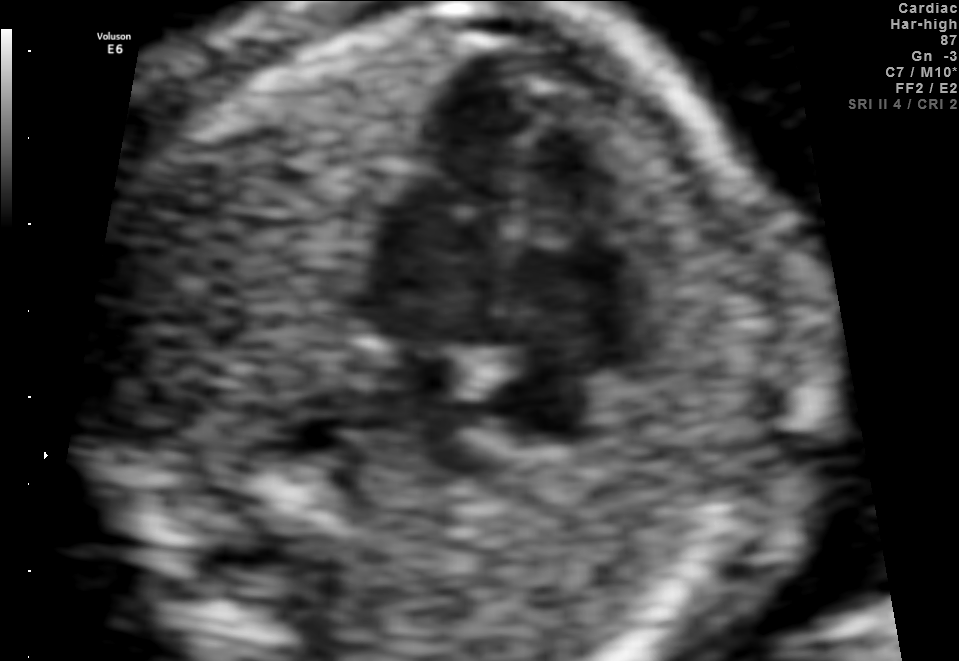
Which standard ultrasound plane is shown: fetal abdomen, fetal brain, fetal femur, fetal thorax, maternal cervix, or other? If it's fetal brain and one of the three standard brain planes (trans-thalamic, trans-cerebellum, trans-ventricular), name which.

Fetal thorax